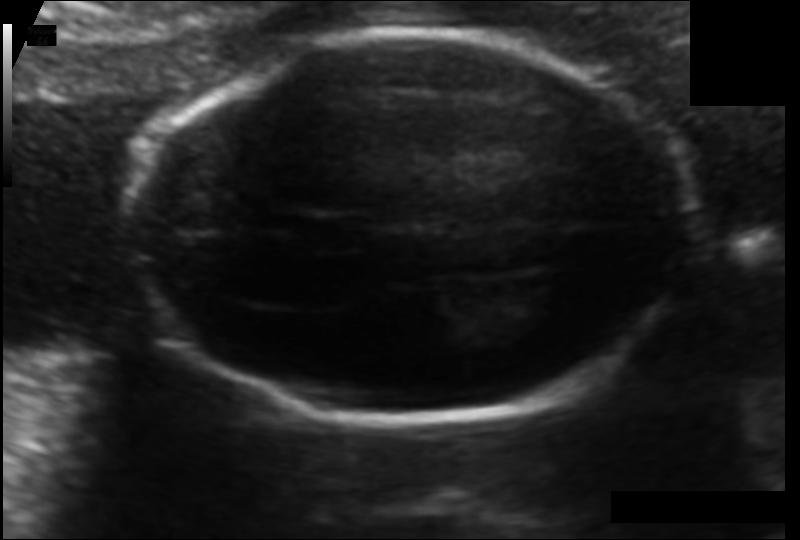
Fetal head ultrasound. Image width: 82.3 mm. Locate the fetal head.

Head: [133,31,692,421]